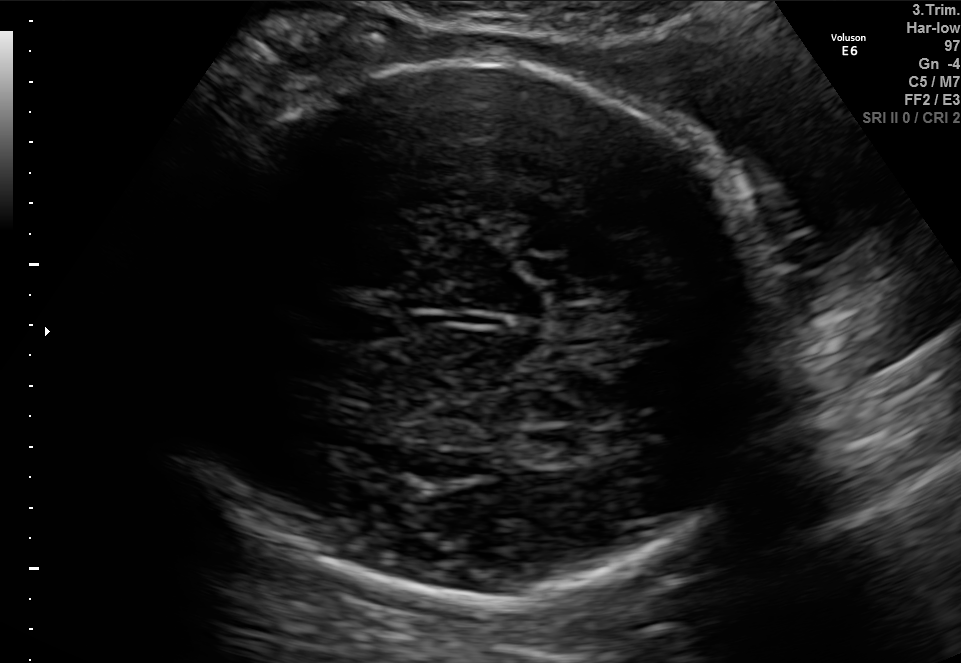
Fetal brain, trans-thalamic plane. Give [x1,y1,x2,y2] bounding boxes for each visible structure among: fetal head, CSP, LV.

Head: [157,60,774,607]
CSP: [318,312,403,342]
Lateral ventricle: [505,424,586,470]